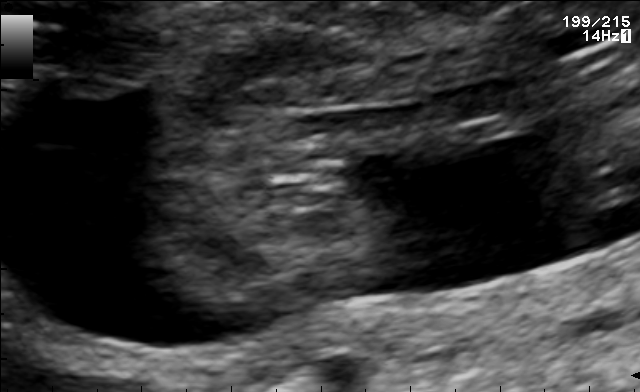
Identify the standard plane in this ultrasound image: fetal abdomen, fetal brain, fetal femur, fetal thorax, maternal cervix, or other. If it's fetal brain and one of the three standard brain planes (trans-thalamic, trans-cerebellum, trans-ventricular), name which.

Other